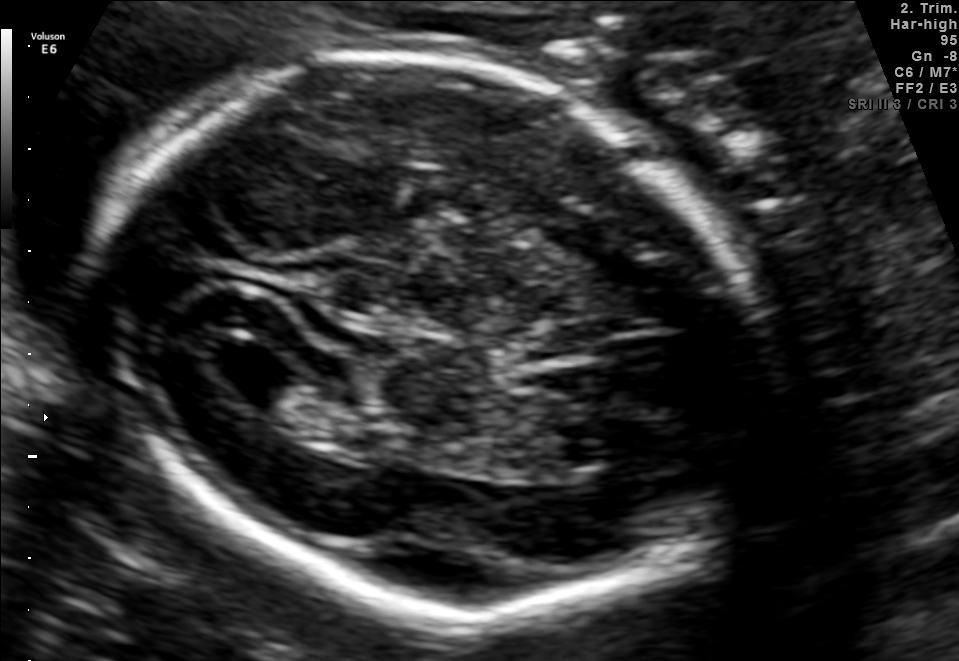
Fetal brain, trans-ventricular plane. Where is the lateral ventricle?

Lateral ventricle bounding box: [199,324,301,414]